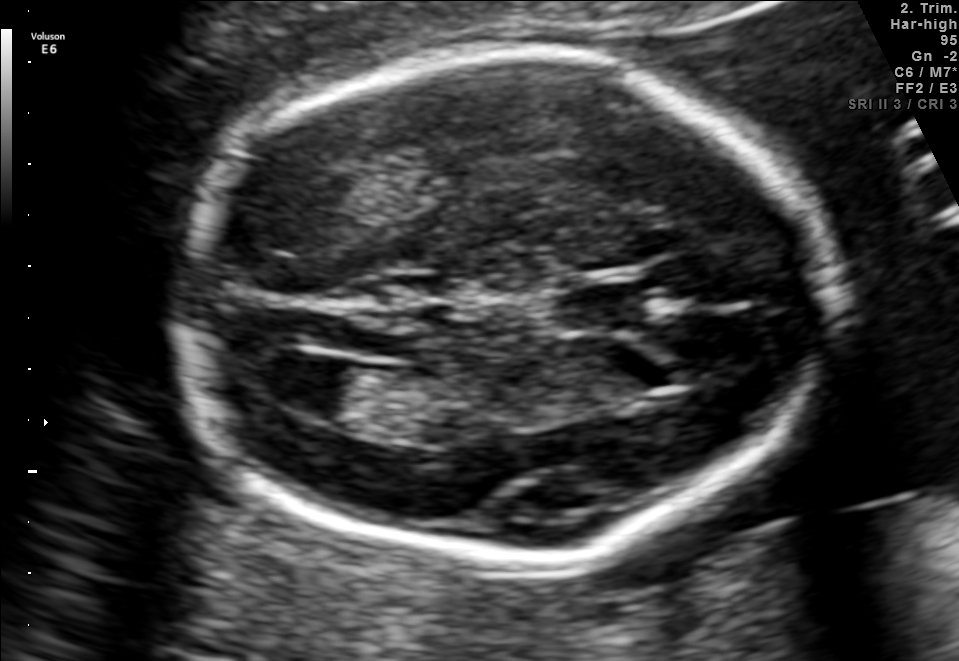
Fetal brain, trans-ventricular plane. Where is the fetal head?

Head bounding box: [163,43,856,572]